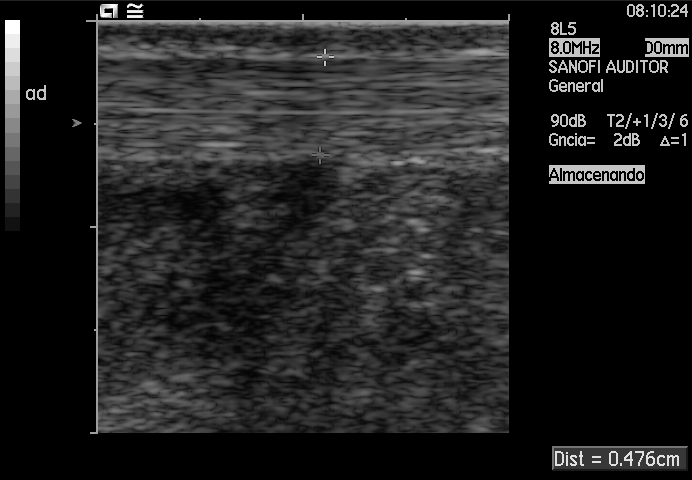
Which standard ultrasound plane is shown: fetal abdomen, fetal brain, fetal femur, fetal thorax, maternal cervix, or other? If it's fetal brain and one of the three standard brain planes (trans-thalamic, trans-cerebellum, trans-ventricular), name which.

Other